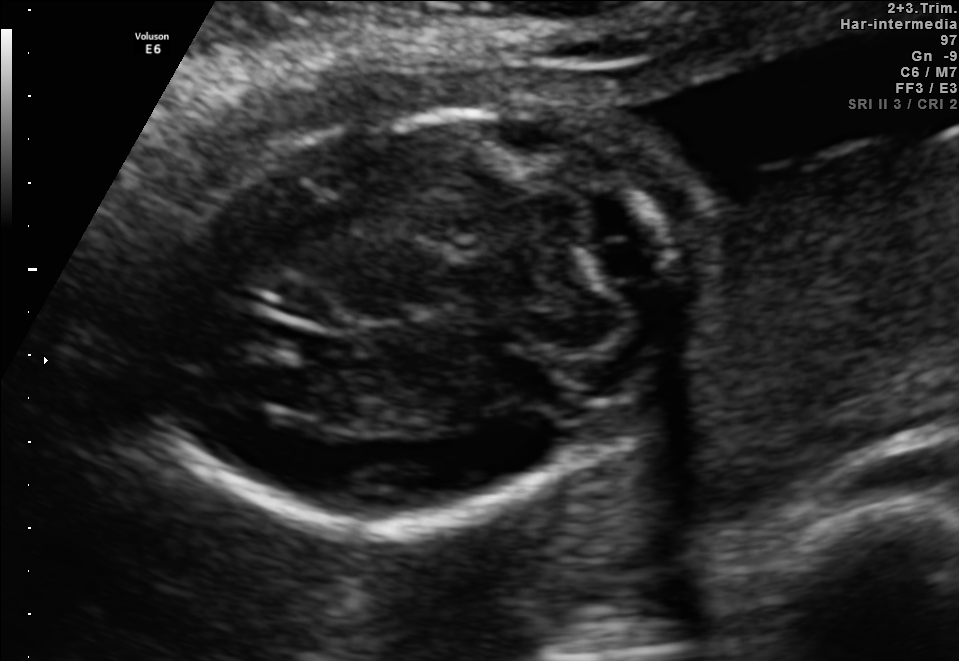
Fetal brain, trans-cerebellum plane. Give [x1,y1,x2,y2] bounding boxes for each visible structure among: fetal head, CSP, LV.

Head: [158,105,717,520]